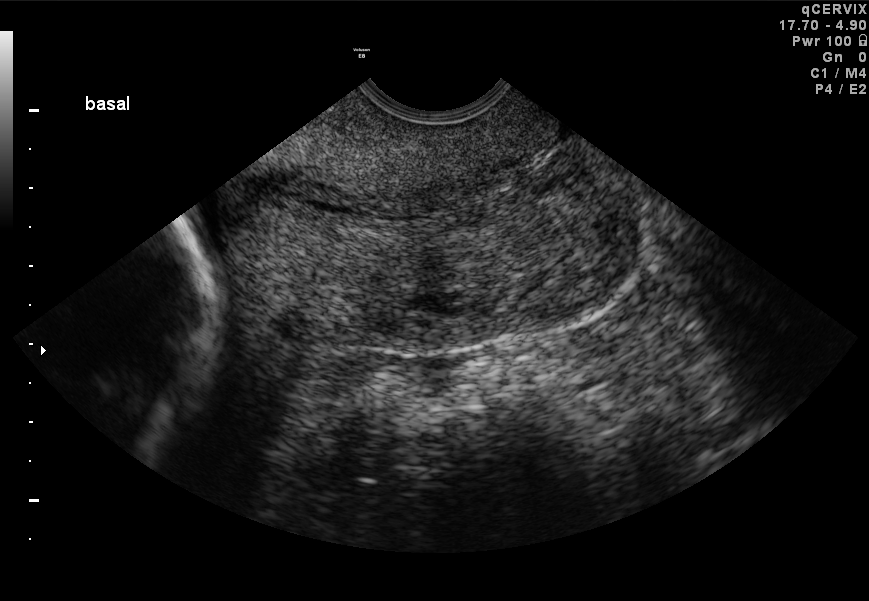
Identify the standard plane in this ultrasound image: fetal abdomen, fetal brain, fetal femur, fetal thorax, maternal cervix, or other. If it's fetal brain and one of the three standard brain planes (trans-thalamic, trans-cerebellum, trans-ventricular), name which.

Maternal cervix